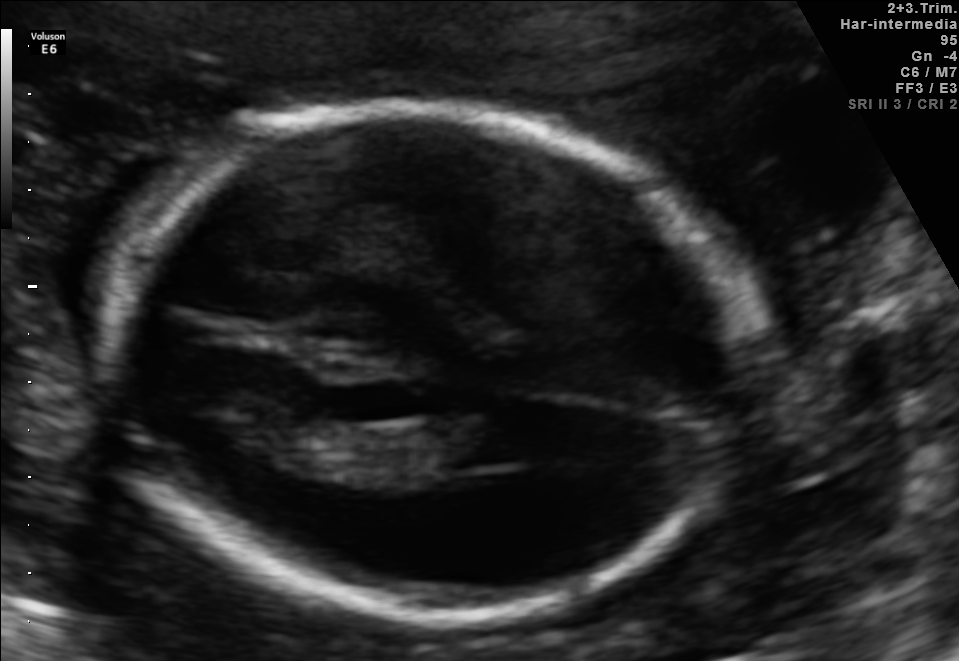
Fetal brain, trans-thalamic plane. Give [x1,y1,x2,y2] bounding boxes for each visible structure among: fetal head, CSP, LV.

Head: [102,109,757,618]